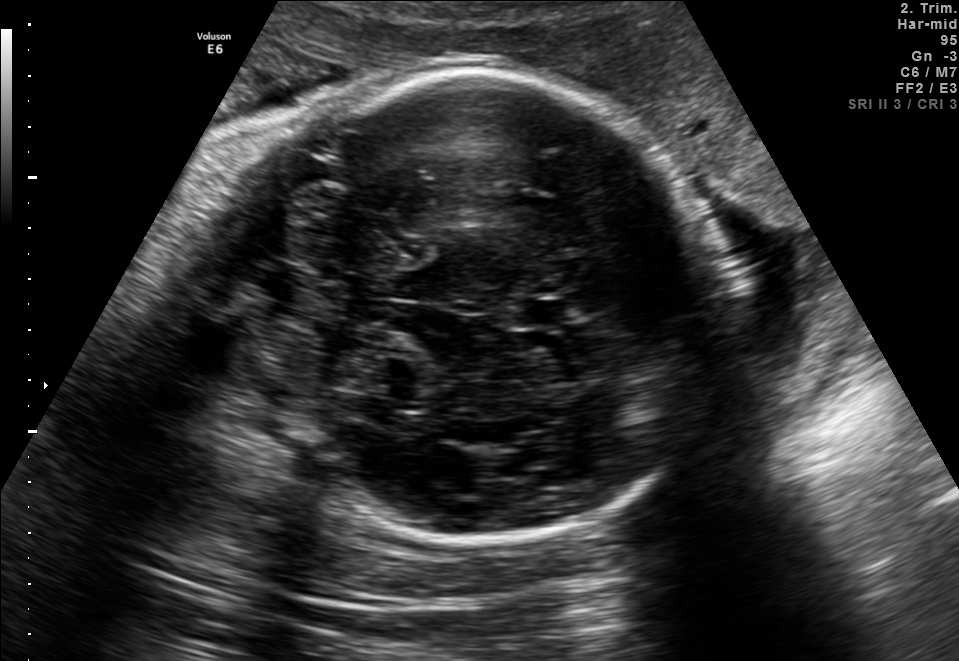
Fetal brain, trans-cerebellum plane. Give [x1,y1,x2,y2] bounding boxes for each visible structure among: fetal head, CSP, LV.

Head: [214,68,727,539]
CSP: [511,295,575,330]